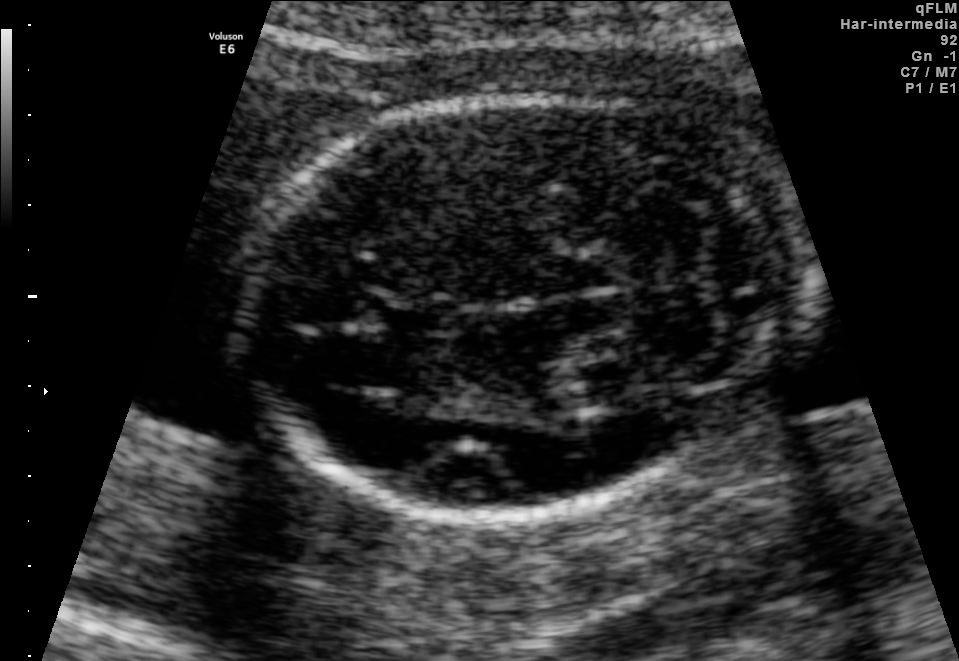
In this fetal brain, trans-cerebellum plane, give the bounding box of the cavum septum pellucidum.

[365,295,448,337]